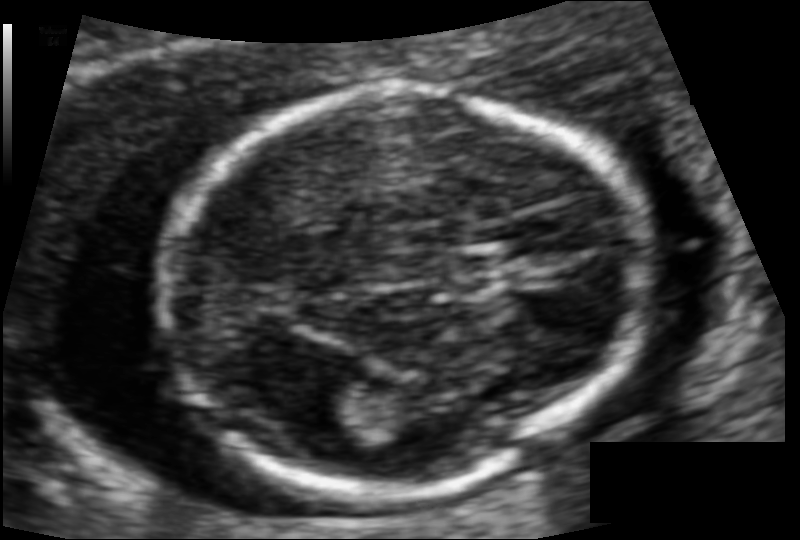
Fetal head ultrasound. Image width: 66.5 mm. Locate the fetal head and, if visible, the cavum septum pellucidum (CSP) and lateral ventricle (LV). Give bounding boxes as [x1,y1,x2,y2].

Head: [164,87,637,493]